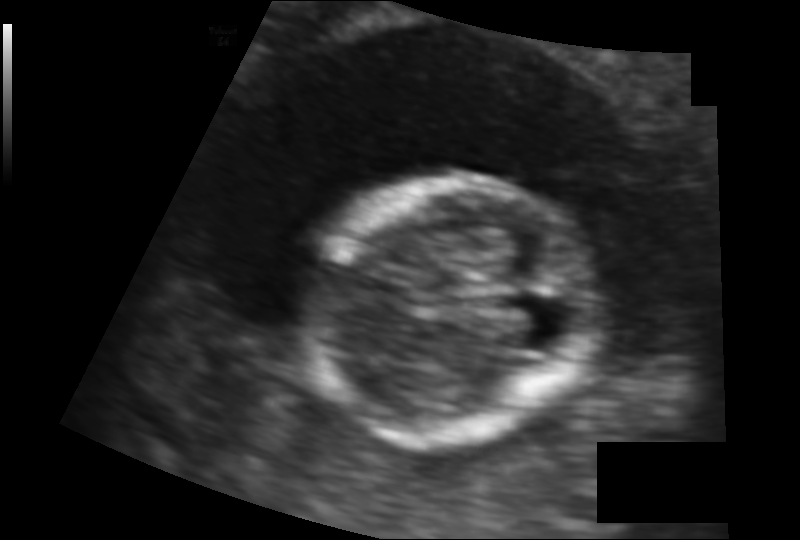
From this fetal ultrasound, estimate the head circumference (image width 82.1 mm).

Head circumference: 94.3 mm.